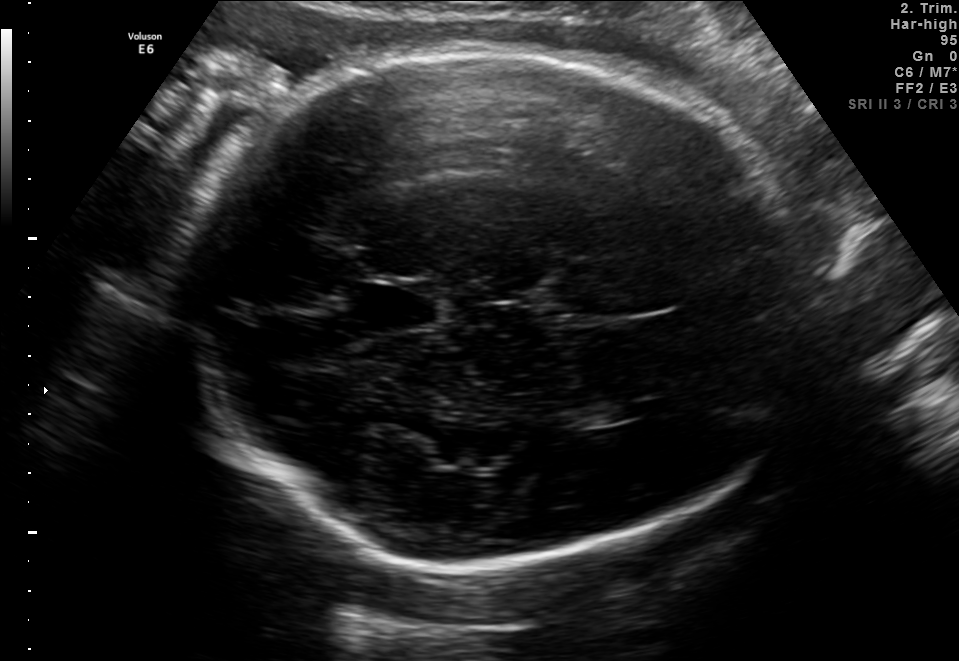
Fetal brain, trans-thalamic plane. Where is the lateral ventricle?

Lateral ventricle bounding box: [576,397,642,430]